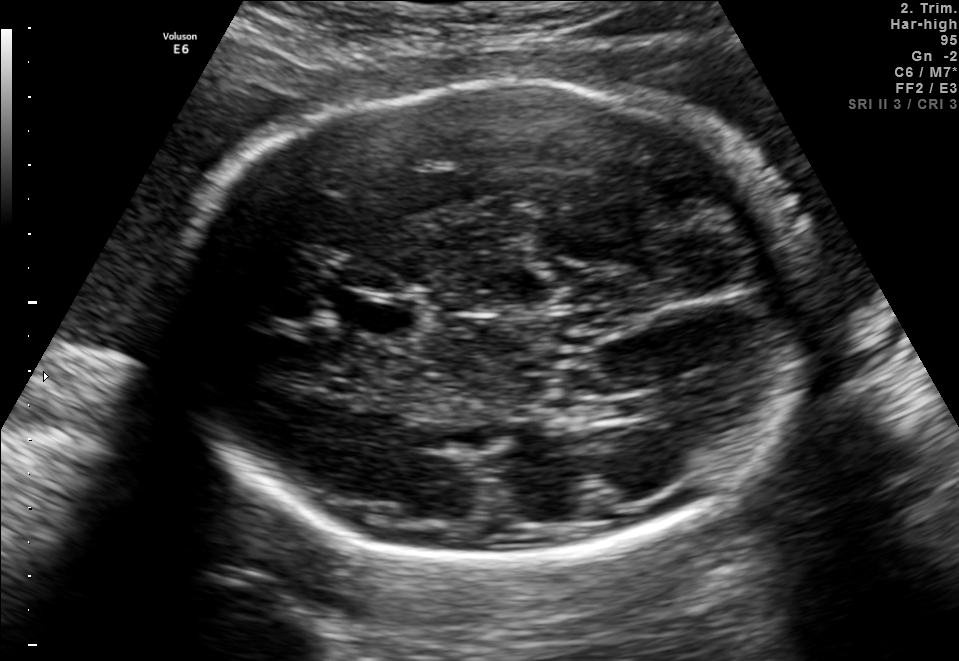
In this fetal brain, trans-thalamic plane, give the bounding box of the fetal head.

[170,80,819,559]